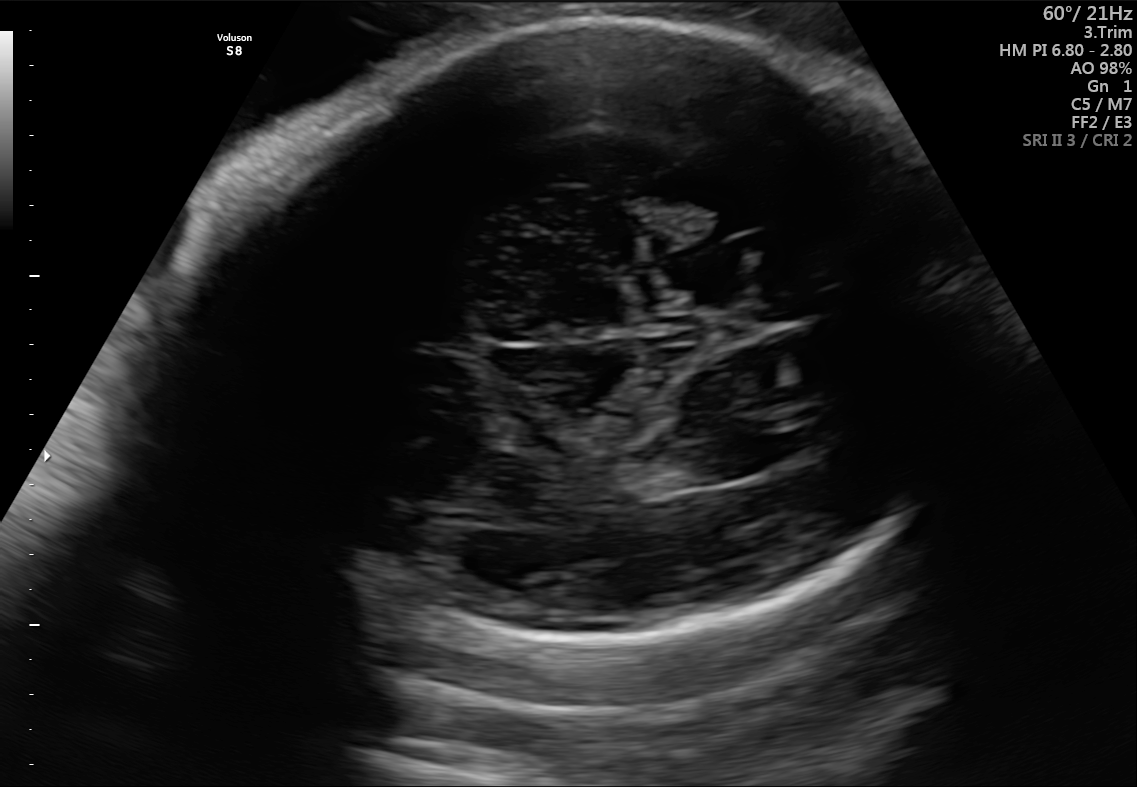
Fetal brain, trans-thalamic plane. Locate the fetal head.

Head: [204,14,971,635]